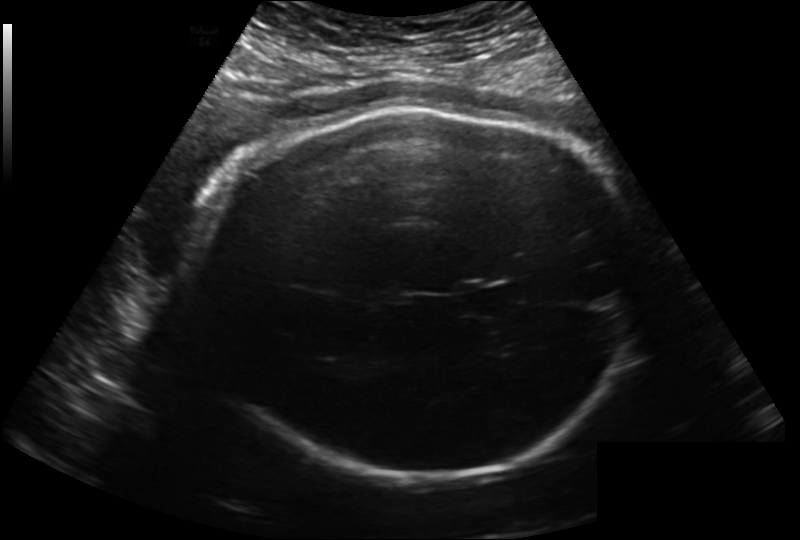
Estimate the fetal head circumference from this 2D ultrasound.

Head circumference: 291.4 mm (image width 177.2 mm).